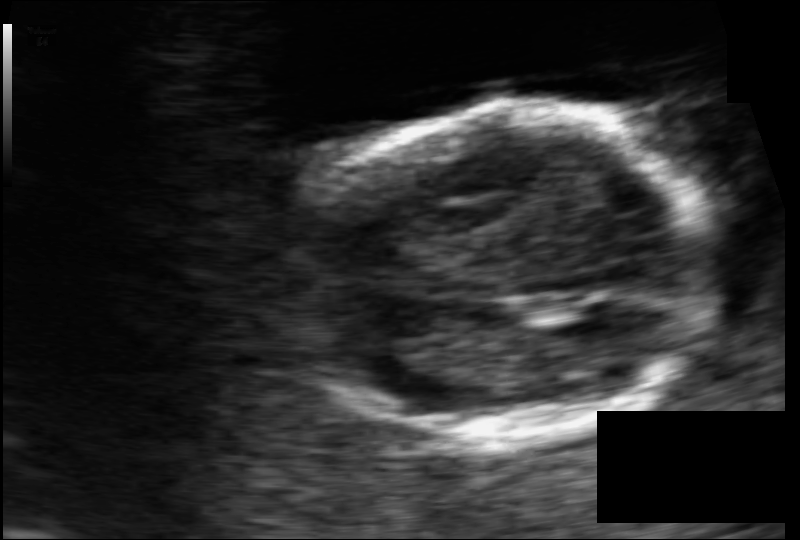
Fetal head ultrasound. Image width: 67.0 mm. Locate the fetal head and, if visible, the cavum septum pellucidum (CSP) and lateral ventricle (LV). Give bounding boxes as [x1,y1,x2,y2].

Head: [291,105,719,440]